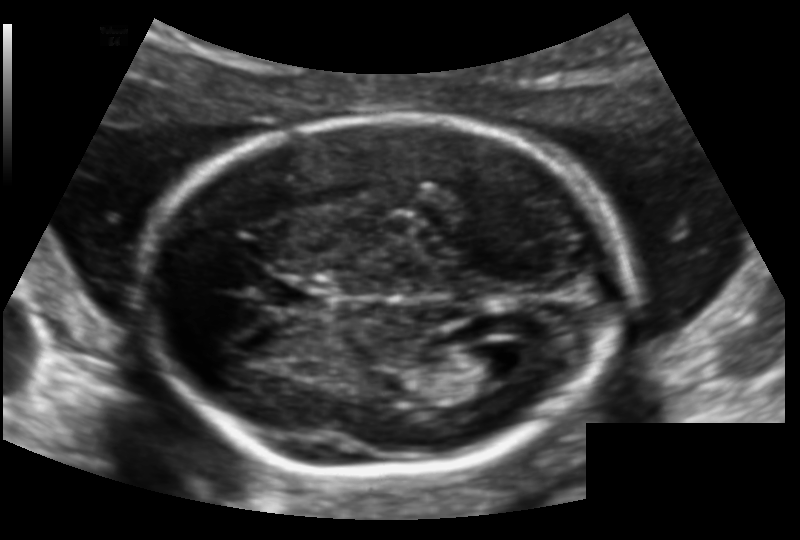
Fetal head ultrasound. Image width: 102.0 mm. Locate the fetal head and, if visible, the cavum septum pellucidum (CSP) and lateral ventricle (LV). Give bounding boxes as [x1,y1,x2,y2].

Head: [145,115,623,477]
CSP: [266,276,325,313]
Lateral ventricle: [452,337,520,390]